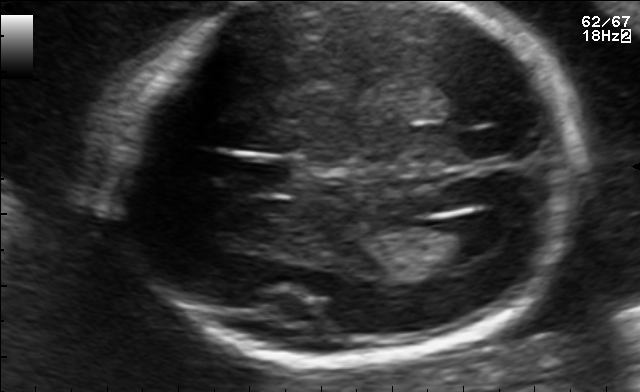
Fetal brain, trans-ventricular plane. Give [x1,y1,x2,y2] bounding boxes for each visible structure among: CSP, LV.

CSP: [226,160,293,189]
Lateral ventricle: [442,206,515,260]